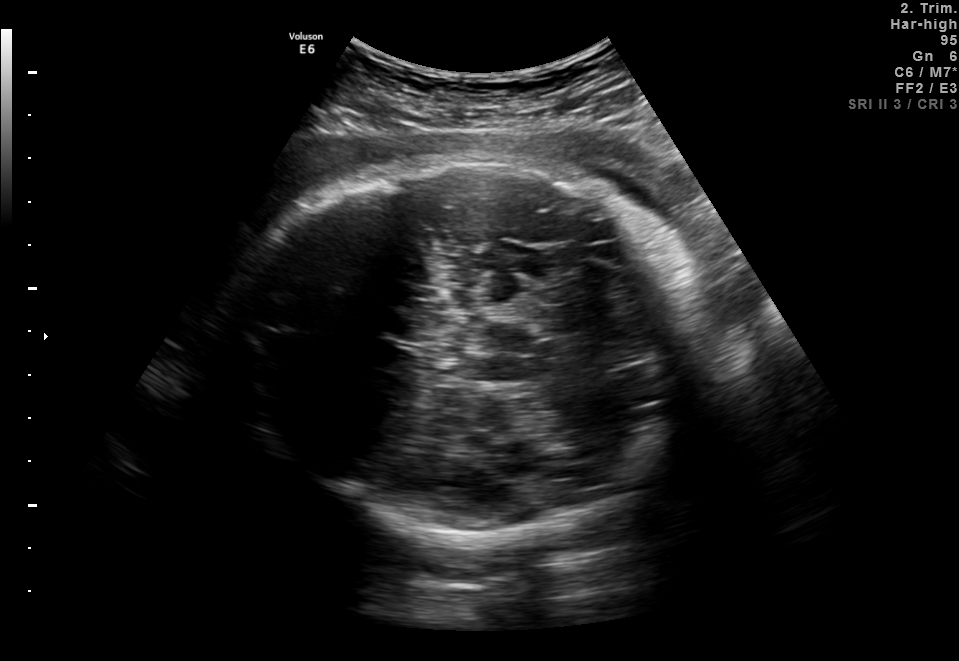
Fetal brain, trans-thalamic plane. Give [x1,y1,x2,y2] bounding boxes for each visible structure among: fetal head, CSP, LV.

Head: [225,158,706,535]